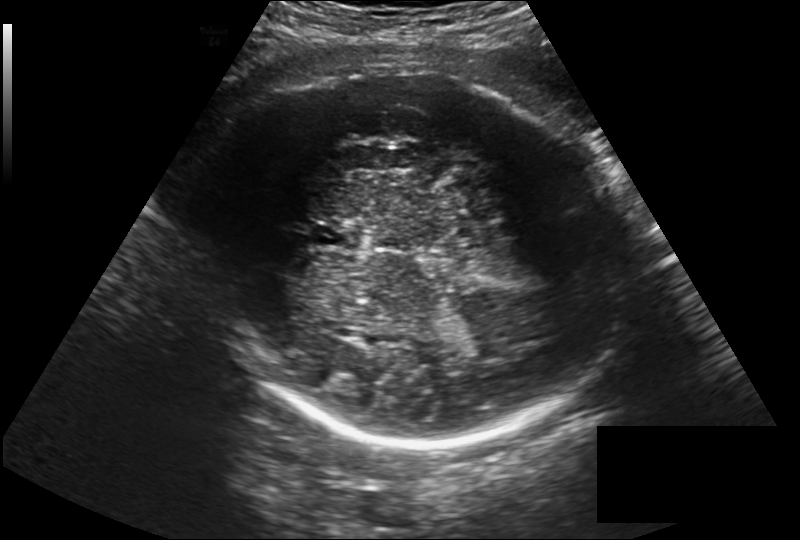
Measure the fetal head circumference shown in this ultrasound image. Image width: 205.7 mm.

Head circumference: 335.0 mm.